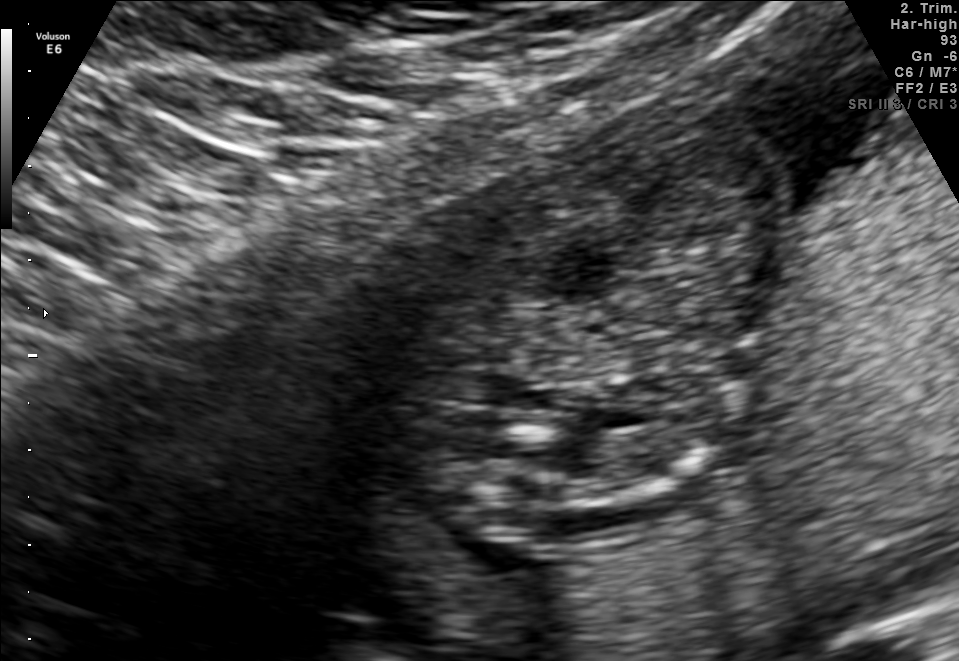
Identify the standard plane in this ultrasound image: fetal abdomen, fetal brain, fetal femur, fetal thorax, maternal cervix, or other. If it's fetal brain and one of the three standard brain planes (trans-thalamic, trans-cerebellum, trans-ventricular), name which.

Other